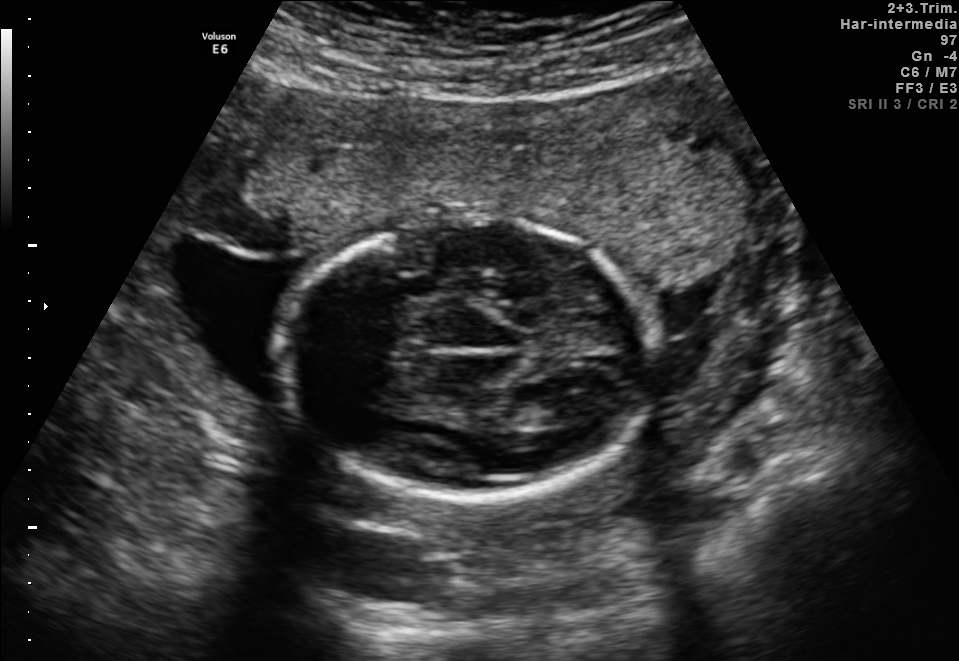
Fetal brain, trans-thalamic plane. Locate the fetal head.

Head: [274,216,657,499]